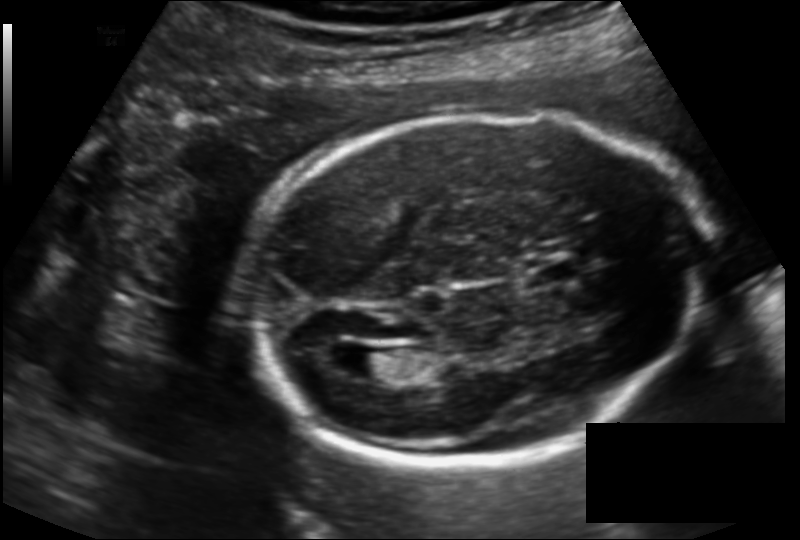
What is the fetal head circumference? Image width is 114.4 mm.

186.2 mm